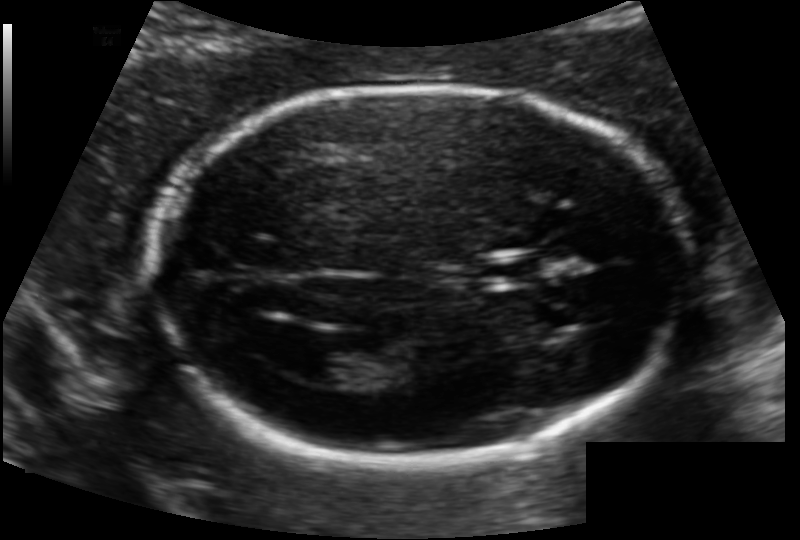
Fetal head ultrasound. Image width: 94.1 mm. Where is the fetal head?

Head bounding box: [150,86,688,457]